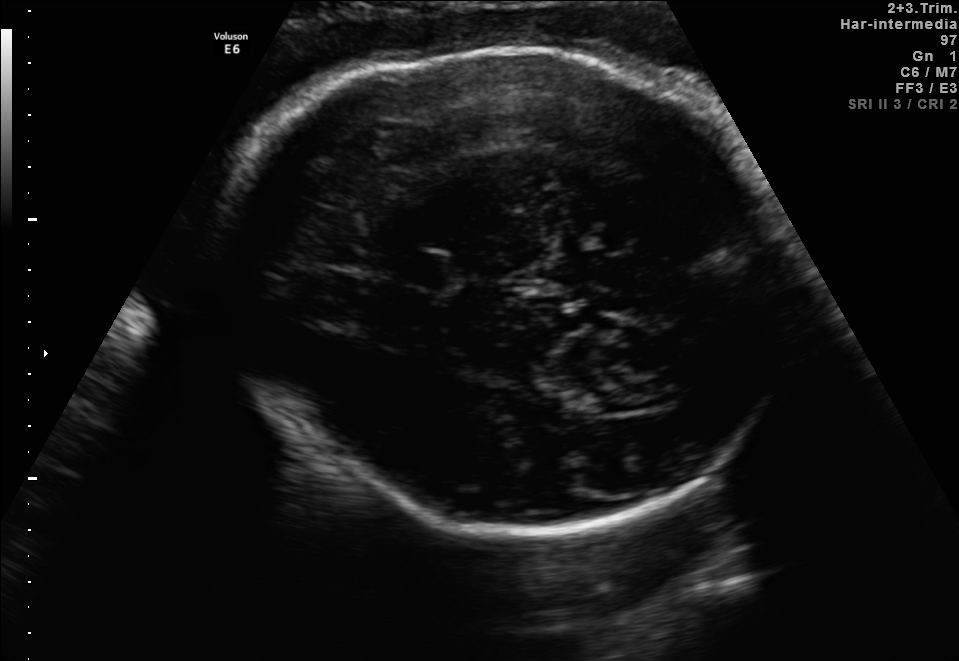
Classify this ultrasound image as one of these — fetal abdomen, fetal brain, fetal femur, fetal thorax, maternal cervix, or other. If it's fetal brain and one of the three standard brain planes (trans-thalamic, trans-cerebellum, trans-ventricular), name which.

Fetal brain (trans-thalamic plane)